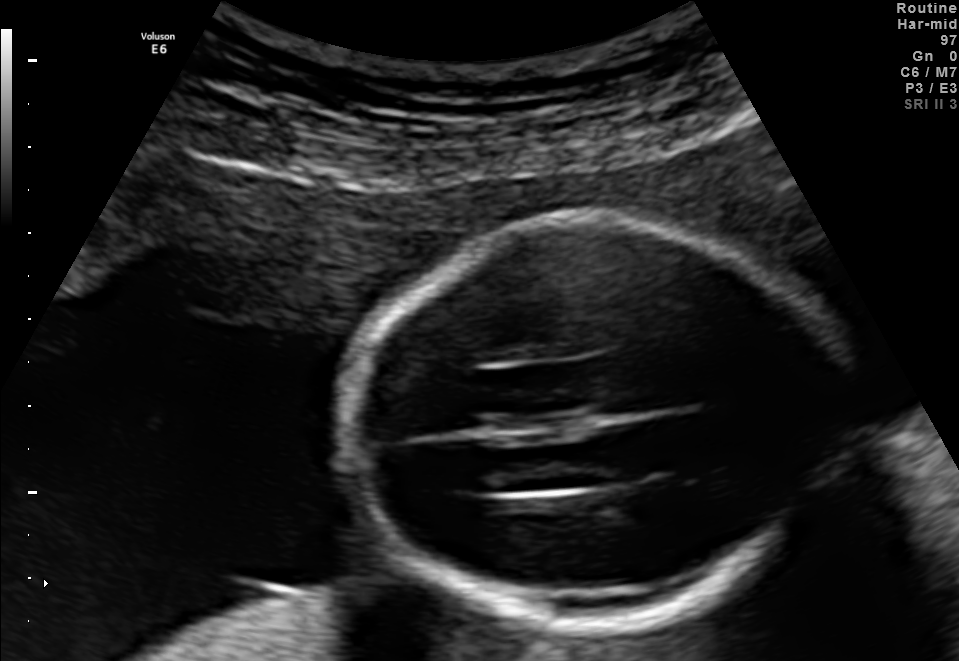
Fetal brain, trans-thalamic plane. Locate the fetal head.

Head: [340,215,845,624]